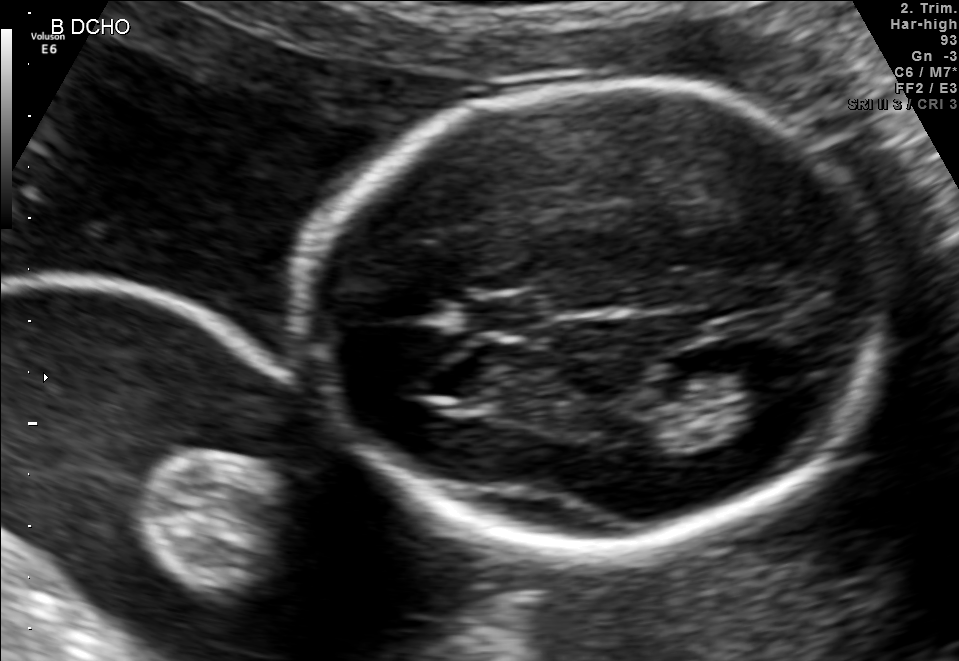
Fetal brain, trans-thalamic plane. Give [x1,y1,x2,y2] bounding boxes for each visible structure among: fetal head, CSP, LV.

Head: [305,81,870,548]
CSP: [463,293,543,334]
Lateral ventricle: [709,331,813,421]